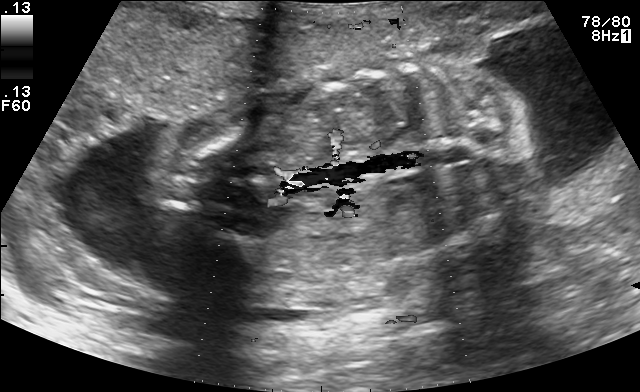
Identify the standard plane in this ultrasound image: fetal abdomen, fetal brain, fetal femur, fetal thorax, maternal cervix, or other. If it's fetal brain and one of the three standard brain planes (trans-thalamic, trans-cerebellum, trans-ventricular), name which.

Other